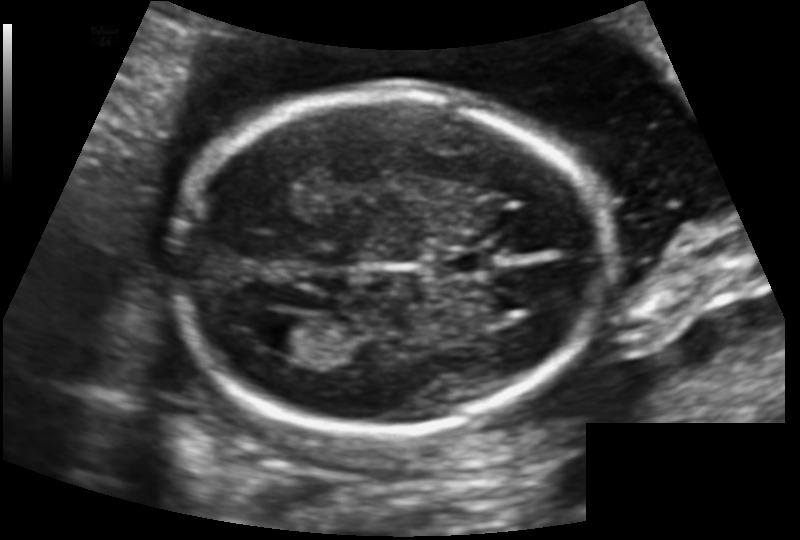
In this fetal head ultrasound, give bounding boxes for the head outline, cavum septum pellucidum (CSP), and lateral ventricle (LV), where visible. Image width: 103.5 mm.

Head: [176,92,604,433]
CSP: [432,248,494,277]
Lateral ventricle: [255,309,324,357]